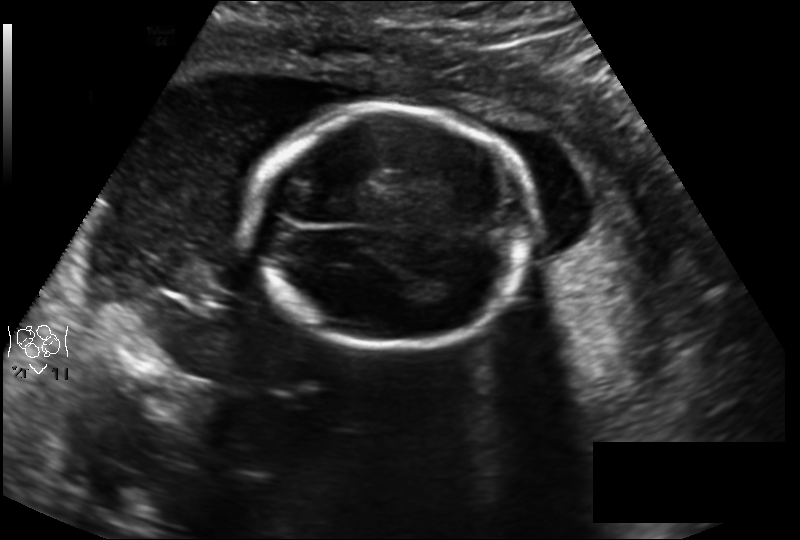
Fetal head ultrasound. Image width: 155.0 mm. Give [x1,y1,x2,y2] bounding boxes for each visible structure among: fetal head, CSP, LV.

Head: [253,105,532,350]